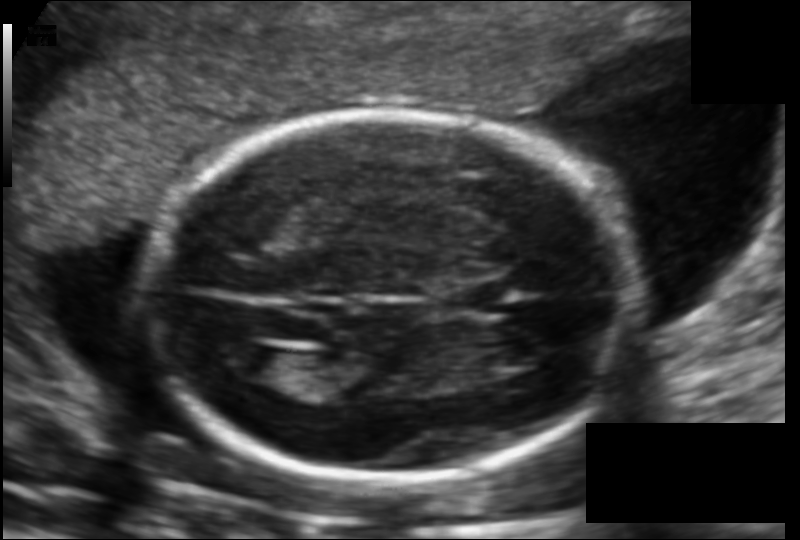
Fetal head ultrasound. Image width: 98.4 mm. Locate the fetal head and, if visible, the cavum septum pellucidum (CSP) and lateral ventricle (LV). Give bounding boxes as [x1,y1,x2,y2].

Head: [144,113,631,481]
CSP: [438,278,501,321]
Lateral ventricle: [215,336,286,387]